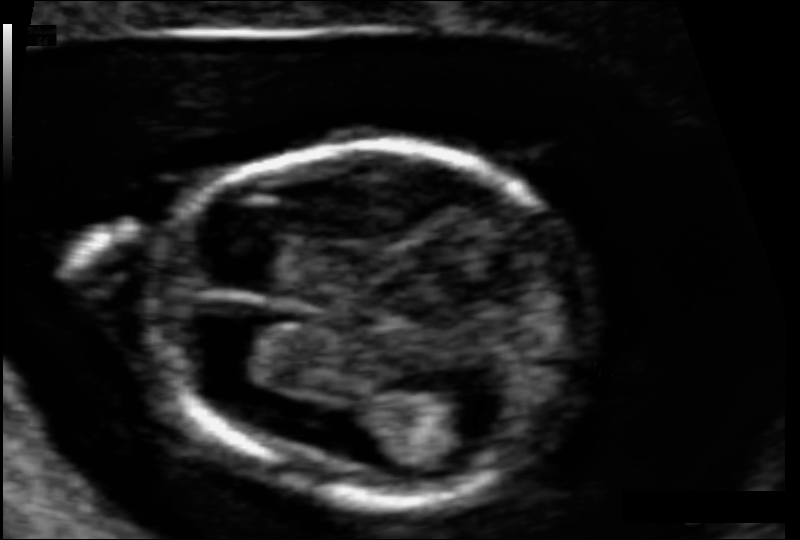
From this fetal ultrasound, estimate the head circumference (image width 50.1 mm).

Head circumference: 81.6 mm.